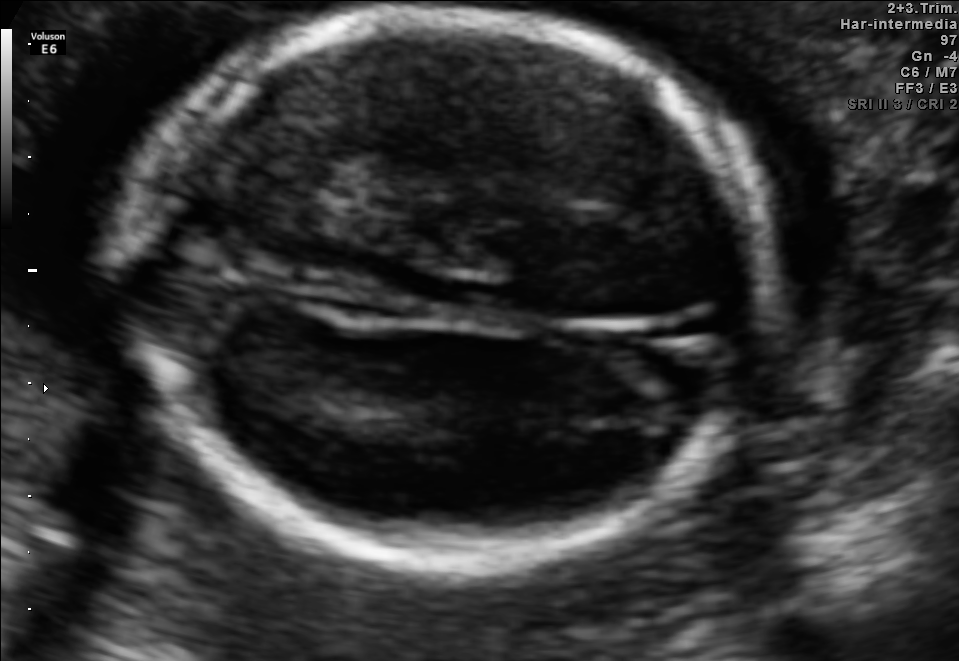
Fetal brain, trans-thalamic plane. Where is the fetal head?

Head bounding box: [130,16,763,555]